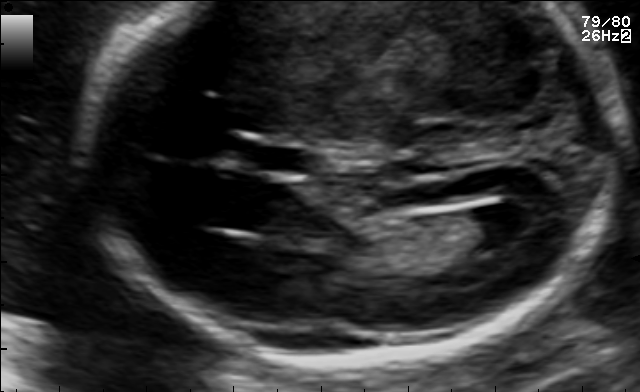
In this fetal brain, trans-ventricular plane, give bounding boxes for the cavum septum pellucidum (CSP) and lateral ventricle (LV), where visible.

CSP: [251,144,311,174]
Lateral ventricle: [454,196,540,254]